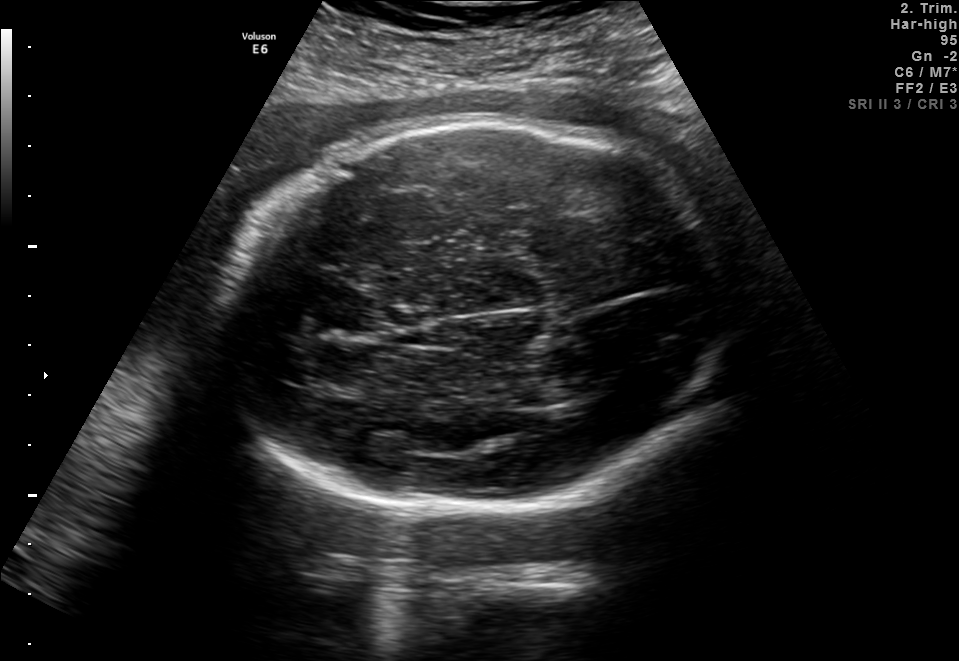
Fetal brain, trans-thalamic plane. Where is the lateral ventricle?

Lateral ventricle bounding box: [542,368,611,409]